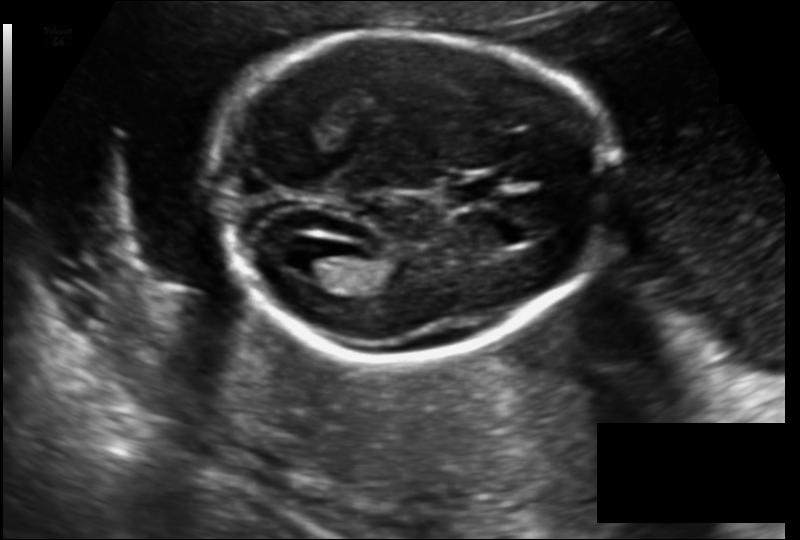
In this fetal head ultrasound, give the bounding box of the cavum septum pellucidum. Image width: 113.3 mm.

[445,175,496,208]